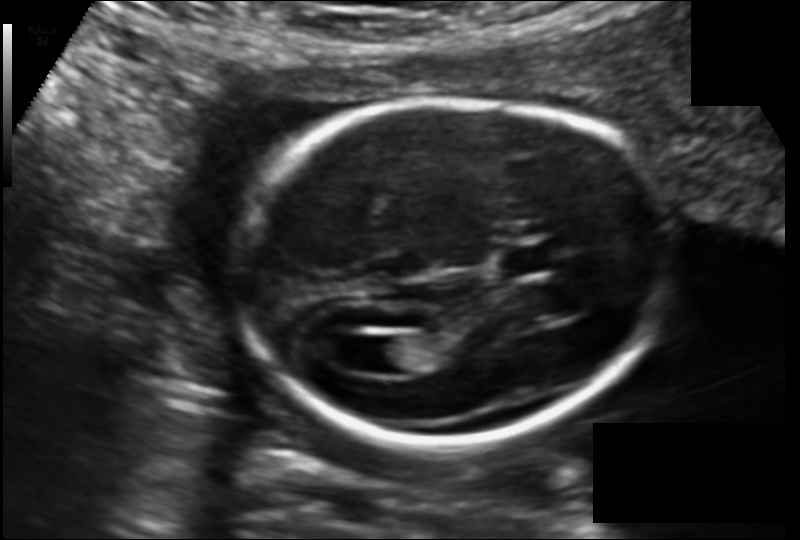
From this fetal ultrasound, estimate the head circumference (image width 107.8 mm).

Head circumference: 170.2 mm.